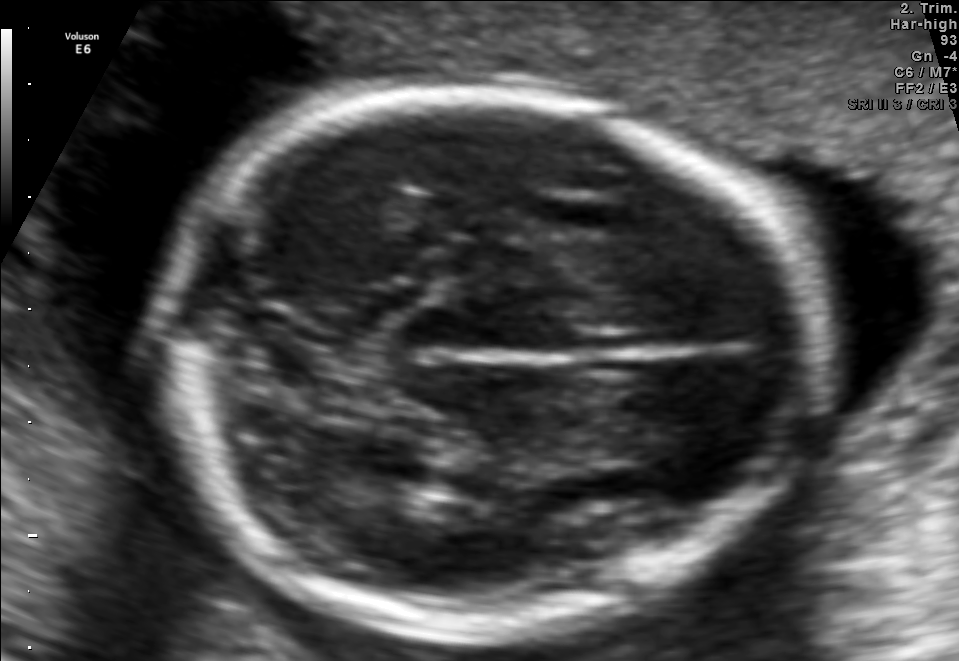
Identify the standard plane in this ultrasound image: fetal abdomen, fetal brain, fetal femur, fetal thorax, maternal cervix, or other. If it's fetal brain and one of the three standard brain planes (trans-thalamic, trans-cerebellum, trans-ventricular), name which.

Fetal brain (trans-thalamic plane)